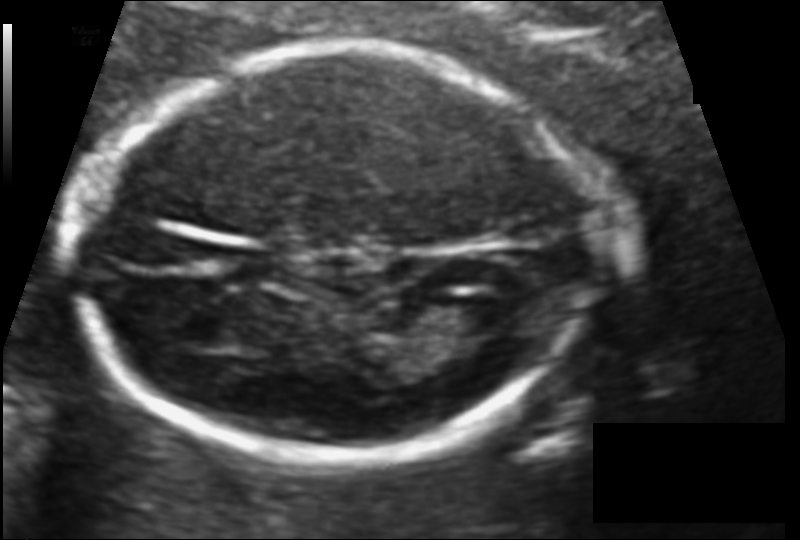
In this fetal head ultrasound, give the bounding box of the fetal head. Image width: 81.3 mm.

[76,49,587,463]